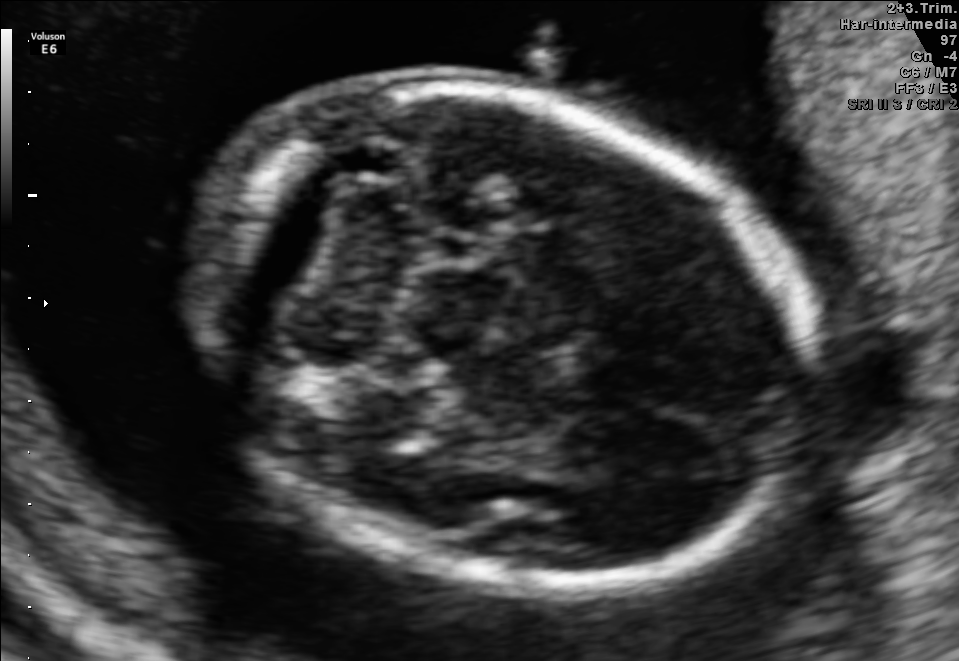
Classify this ultrasound image as one of these — fetal abdomen, fetal brain, fetal femur, fetal thorax, maternal cervix, or other. If it's fetal brain and one of the three standard brain planes (trans-thalamic, trans-cerebellum, trans-ventricular), name which.

Fetal brain (trans-cerebellum plane)